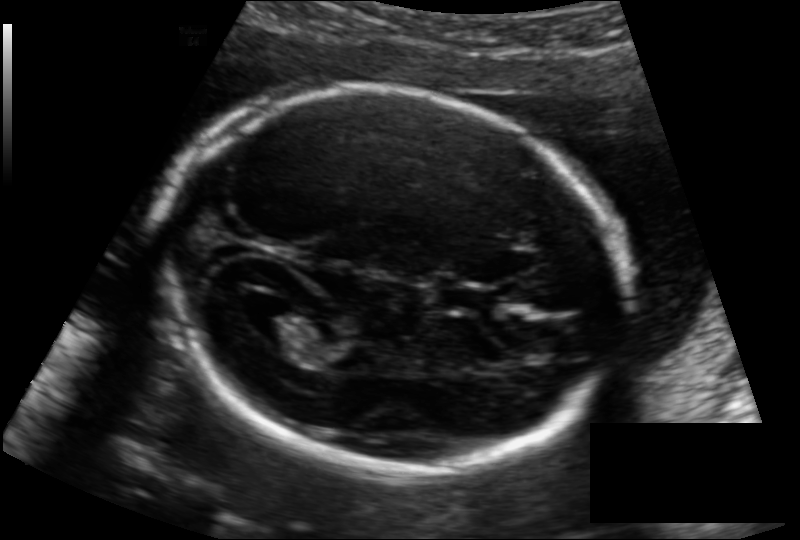
Fetal head ultrasound. Image width: 106.5 mm. Where is the cavum septum pellucidum?

CSP bounding box: [439,283,499,315]